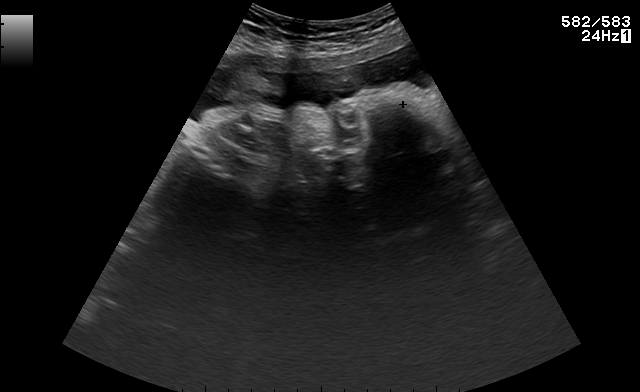
Which standard ultrasound plane is shown: fetal abdomen, fetal brain, fetal femur, fetal thorax, maternal cervix, or other? If it's fetal brain and one of the three standard brain planes (trans-thalamic, trans-cerebellum, trans-ventricular), name which.

Other